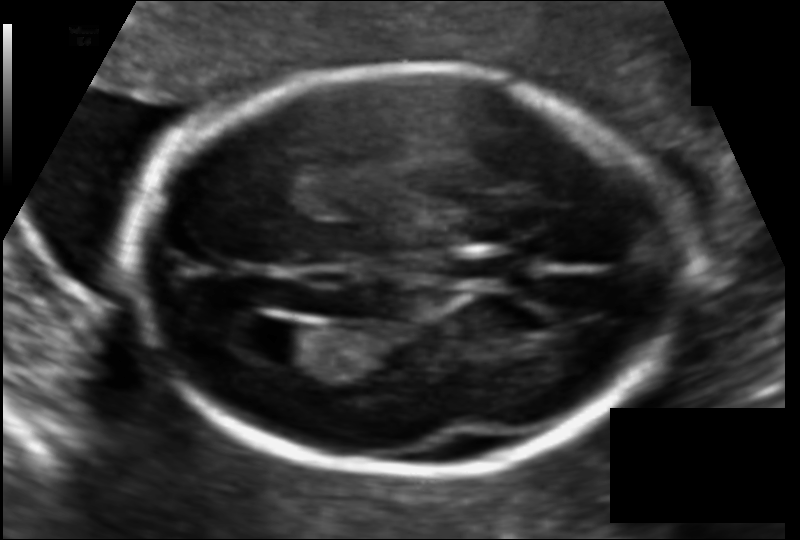
In this fetal head ultrasound, give the bounding box of the cavum septum pellucidum. Image width: 89.2 mm.

[450,252,517,284]